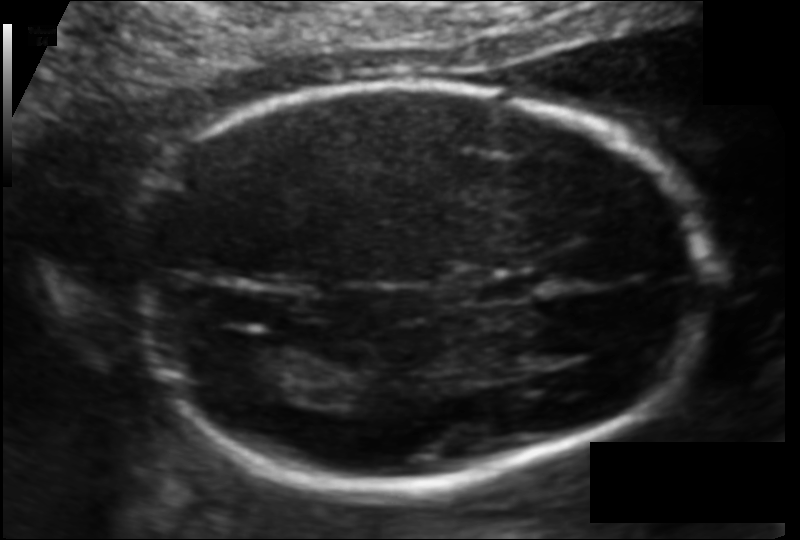
Fetal head ultrasound. Image width: 87.4 mm. Give [x1,y1,x2,y2] bounding boxes for each visible structure among: fetal head, CSP, LV.

Head: [123,82,705,486]
CSP: [477,268,547,307]
Lateral ventricle: [207,336,308,408]